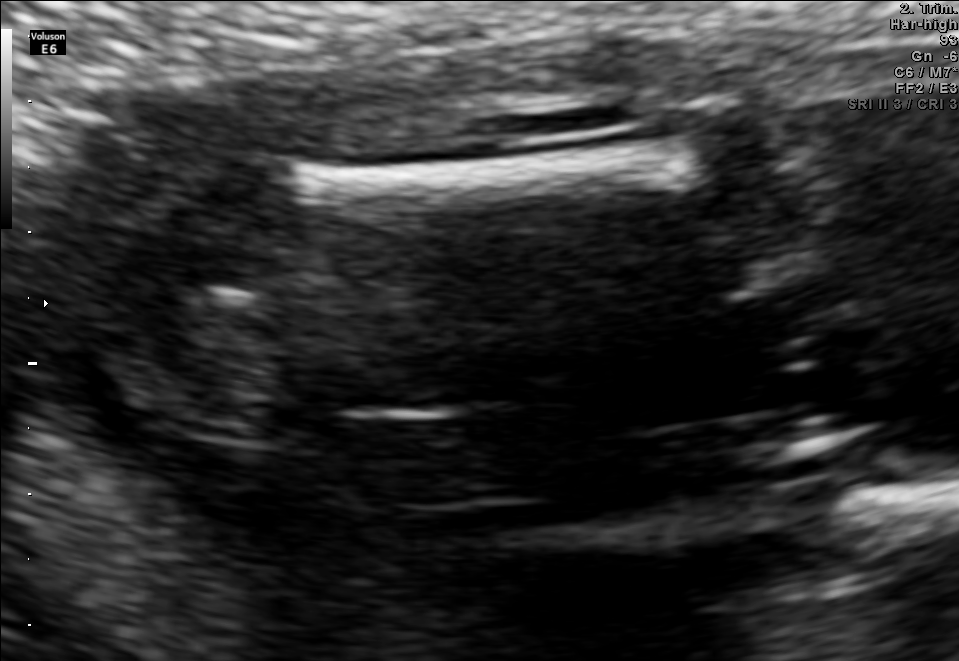
Classify this ultrasound image as one of these — fetal abdomen, fetal brain, fetal femur, fetal thorax, maternal cervix, or other. If it's fetal brain and one of the three standard brain planes (trans-thalamic, trans-cerebellum, trans-ventricular), name which.

Fetal femur